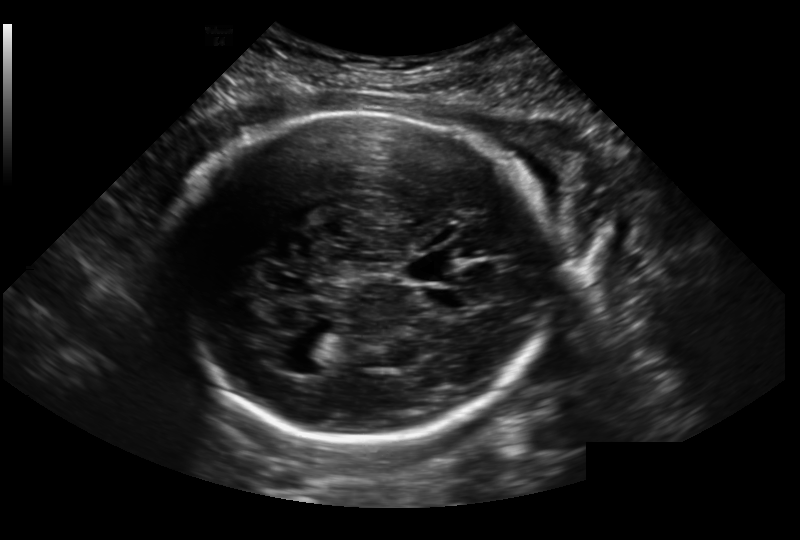
Fetal head ultrasound. Image width: 188.7 mm. Where is the lateral ventricle?

Lateral ventricle bounding box: [281,354,324,377]